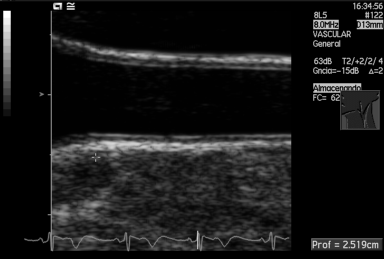
This is a 2D ultrasound frame. Does it show fetal abdomen, fetal brain, fetal femur, fetal thorax, maternal cervix, or other? If it's fetal brain and one of the three standard brain planes (trans-thalamic, trans-cerebellum, trans-ventricular), name which.

Other